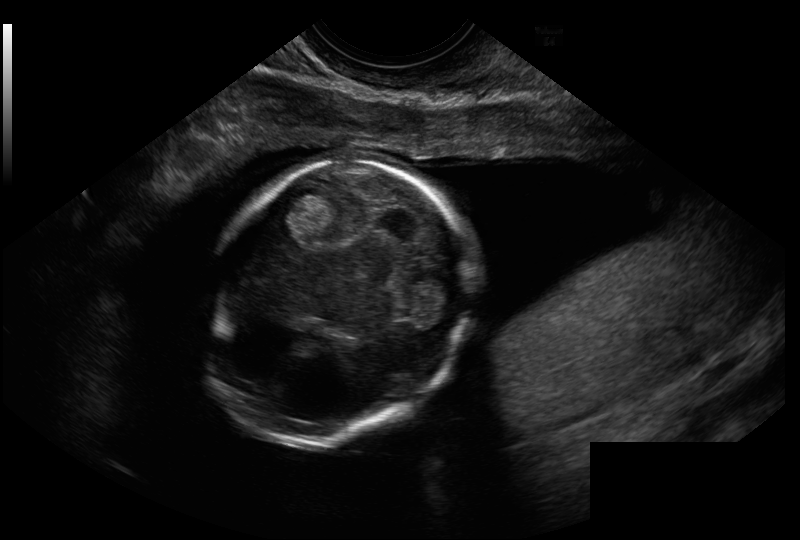
In this fetal head ultrasound, give bounding boxes for the head outline, cavum septum pellucidum (CSP), and lateral ventricle (LV), where visible. Image width: 91.5 mm.

Head: [204,161,470,448]